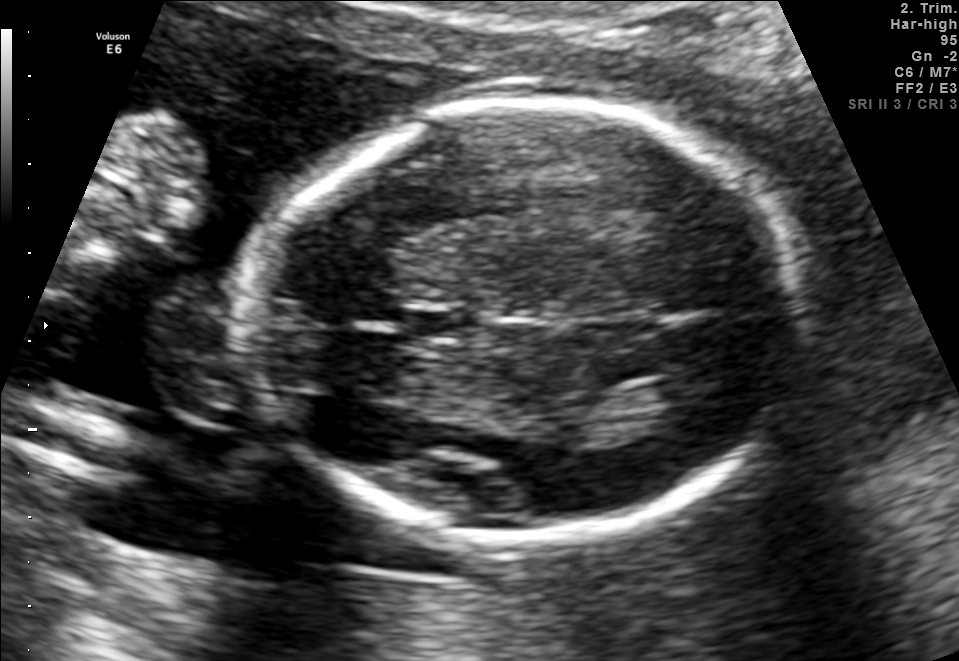
Fetal brain, trans-thalamic plane. Locate the fetal head and, if visible, the cavum septum pellucidum (CSP) and lateral ventricle (LV). Give bounding boxes as [x1,y1,x2,y2].

Head: [242,105,797,542]
CSP: [406,312,474,339]
Lateral ventricle: [625,370,694,413]